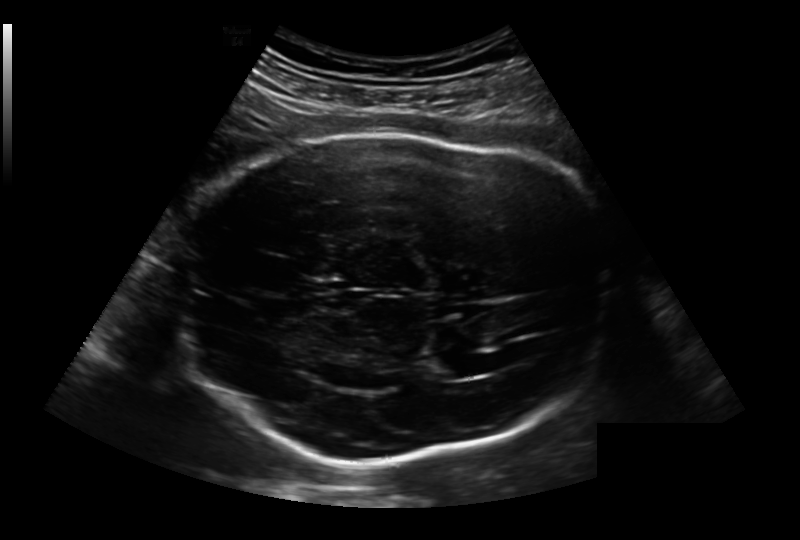
From this fetal ultrasound, estimate the head circumference (image width 188.6 mm).

Head circumference: 291.9 mm.